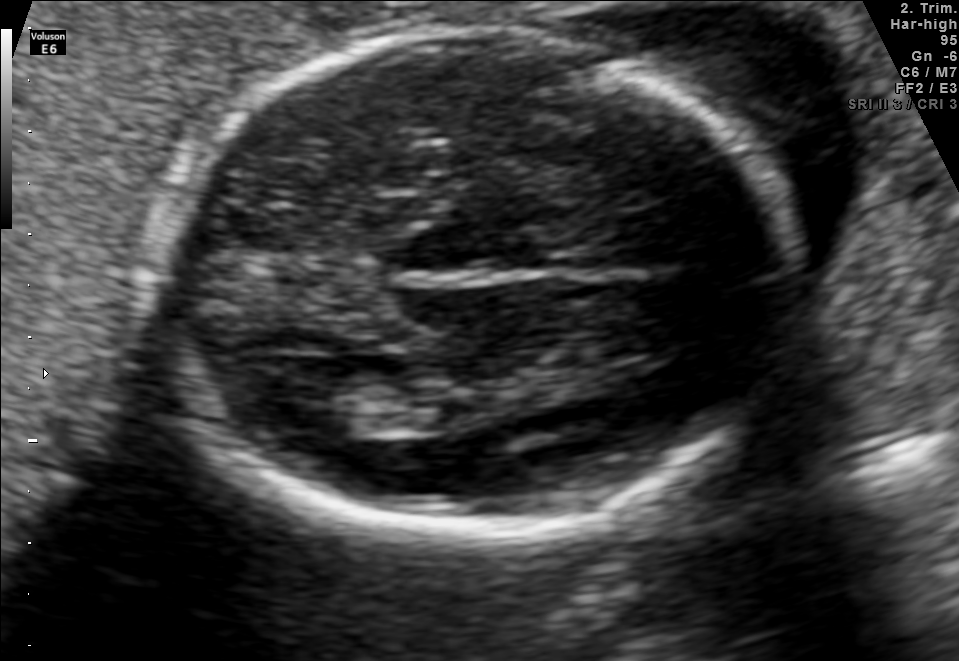
In this fetal brain, trans-thalamic plane, give bounding boxes for the head outline, cavum septum pellucidum (CSP), and lateral ventricle (LV), where visible.

Head: [157,32,802,531]
Lateral ventricle: [276,376,387,438]